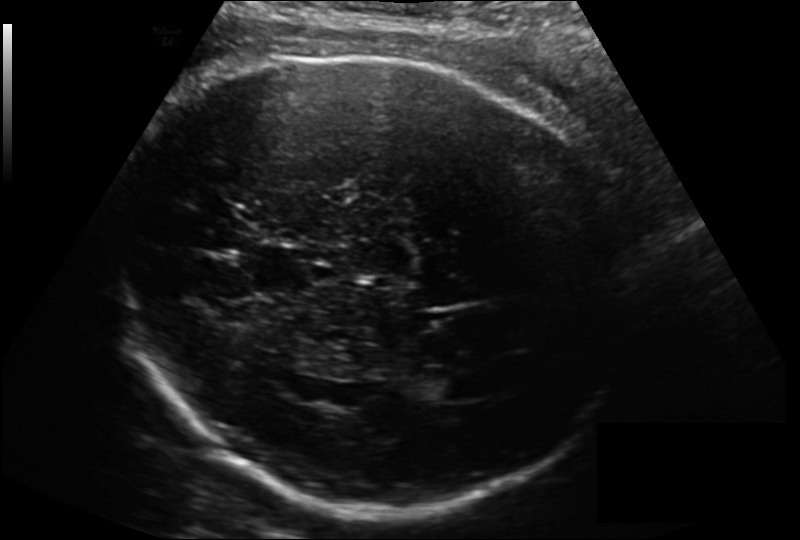
In this fetal head ultrasound, give the bounding box of the lateral ventricle. Image width: 159.6 mm.

[423,376,475,401]